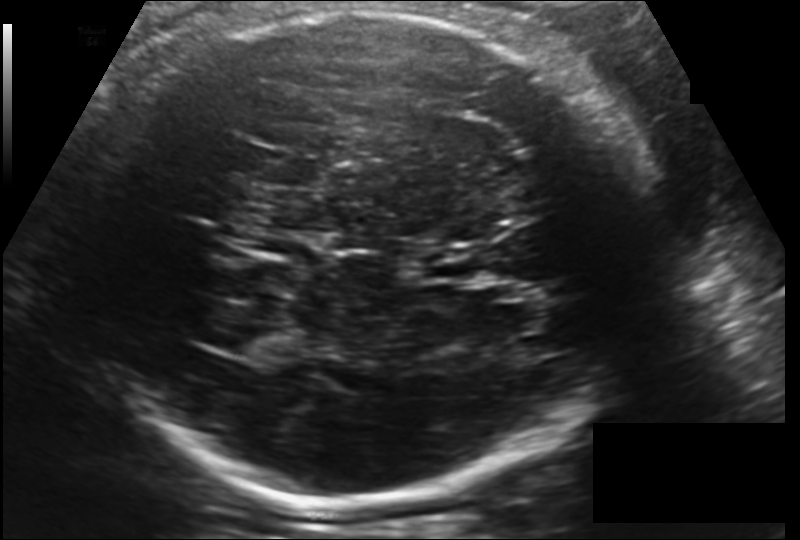
Fetal head ultrasound. Image width: 145.0 mm. Locate the lateral ventricle.

Lateral ventricle: [212,316,279,364]